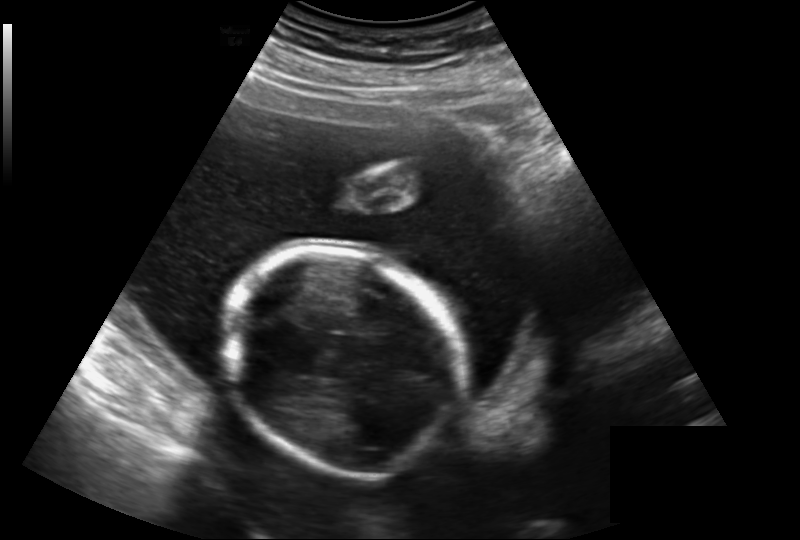
From this fetal ultrasound, estimate the head circumference (image width 175.3 mm).

Head circumference: 163.1 mm.